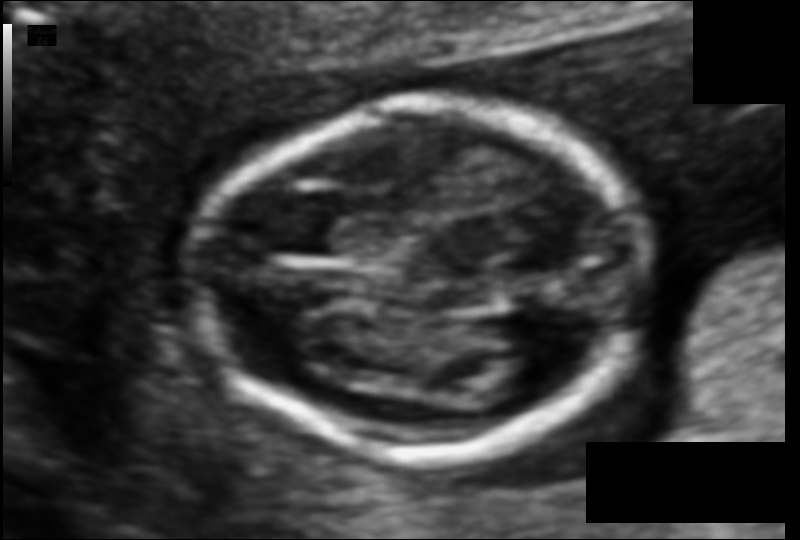
Fetal head ultrasound. Image width: 61.5 mm. Locate the fetal head and, if visible, the cavum septum pellucidum (CSP) and lateral ventricle (LV). Give bounding boxes as [x1,y1,x2,y2].

Head: [197,105,648,458]